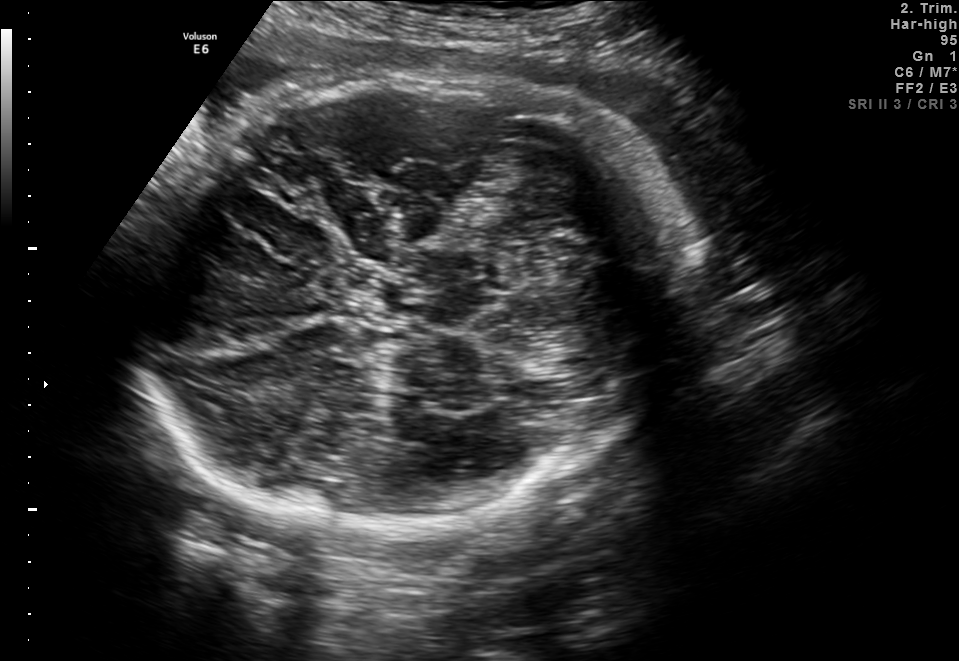
Fetal brain, trans-thalamic plane. Give [x1,y1,x2,y2] bounding boxes for each visible structure among: fetal head, CSP, LV.

Head: [127,73,690,534]